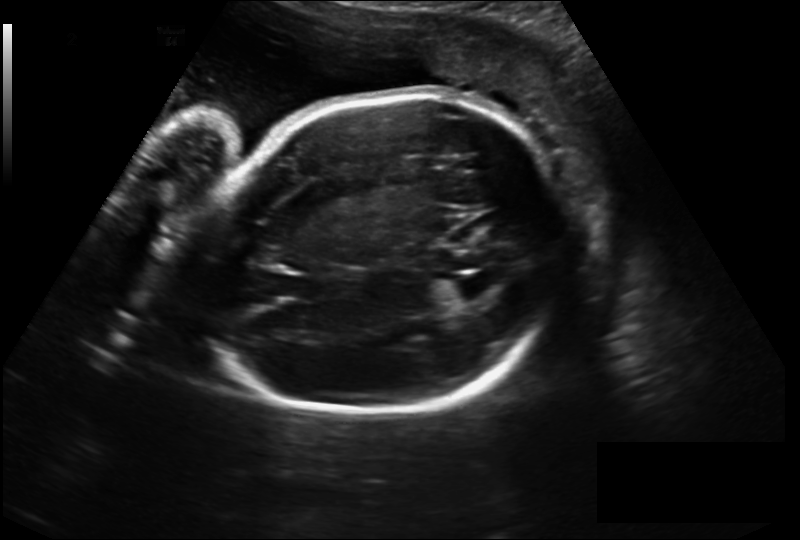
Measure the fetal head circumference shown in this ultrasound image. Image width: 184.2 mm.

Head circumference: 258.1 mm.